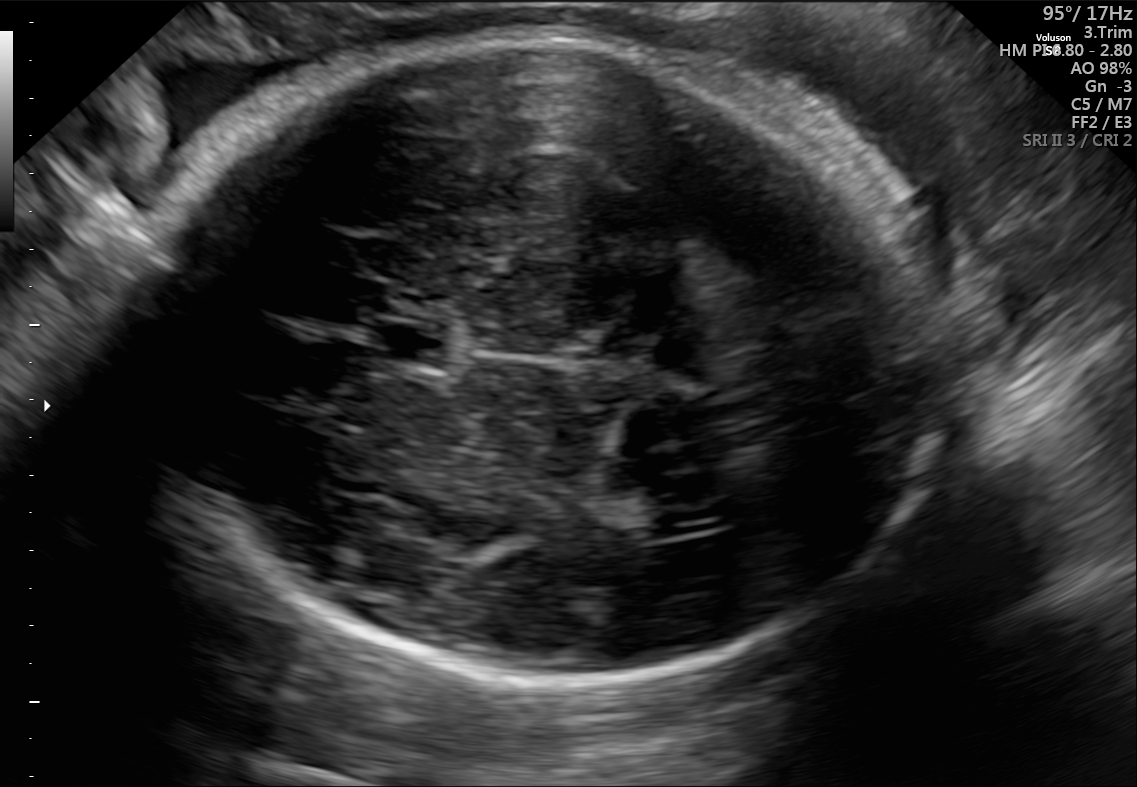
Fetal brain, trans-ventricular plane. Locate the fetal head.

Head: [146,26,965,687]